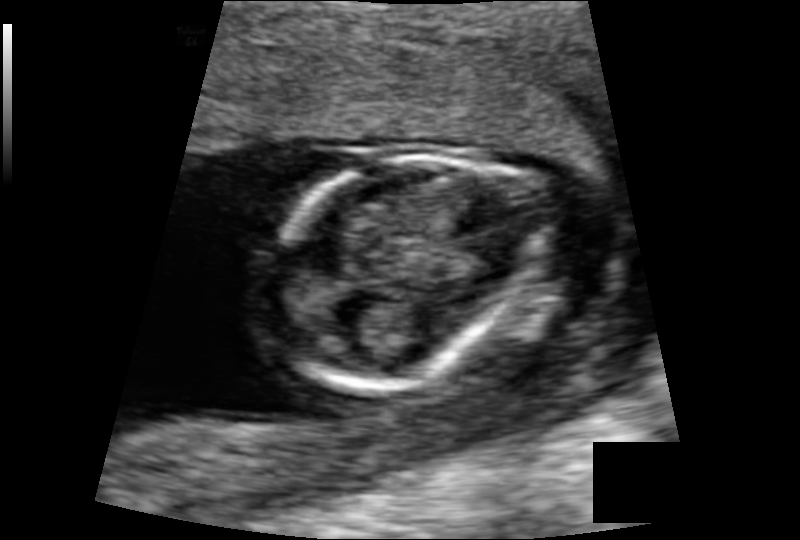
Estimate the fetal head circumference from this 2D ultrasound.

Head circumference: 84.2 mm (image width 82.7 mm).